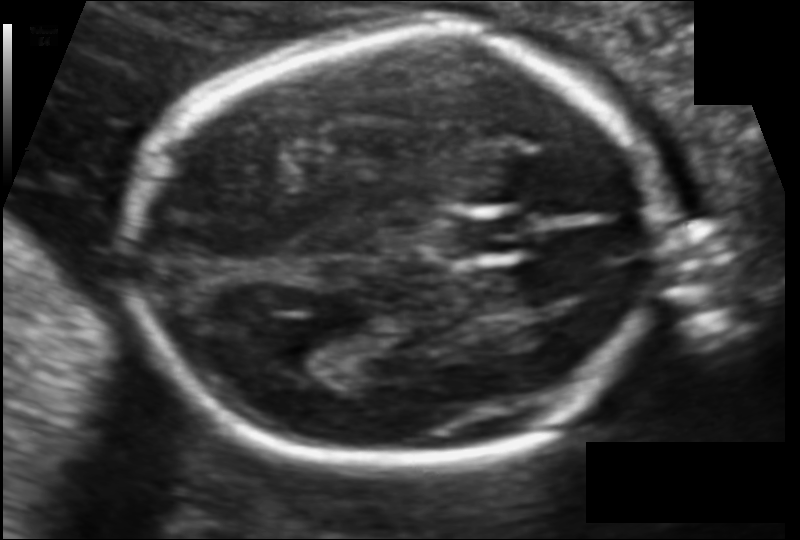
Fetal head ultrasound. Image width: 84.9 mm. Where is the lateral ventricle?

Lateral ventricle bounding box: [266,319,349,367]